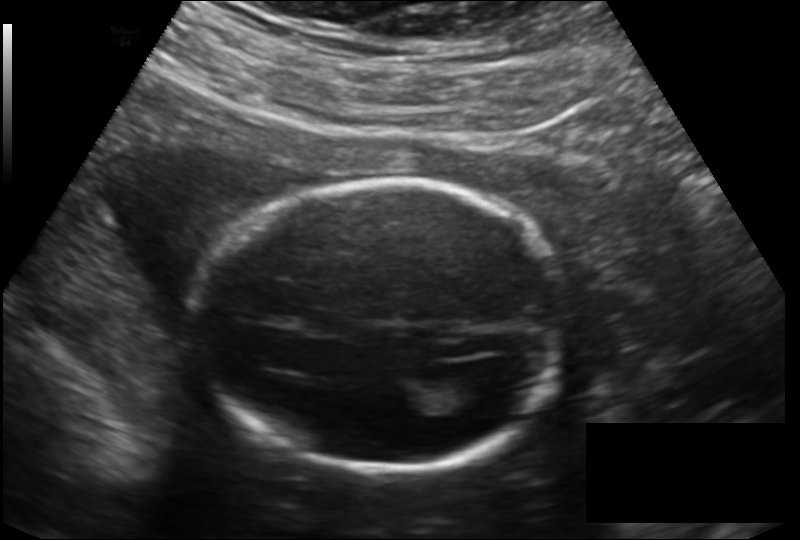
Fetal head ultrasound. Image width: 133.1 mm. Where is the lateral ventricle?

Lateral ventricle bounding box: [434,370,502,418]